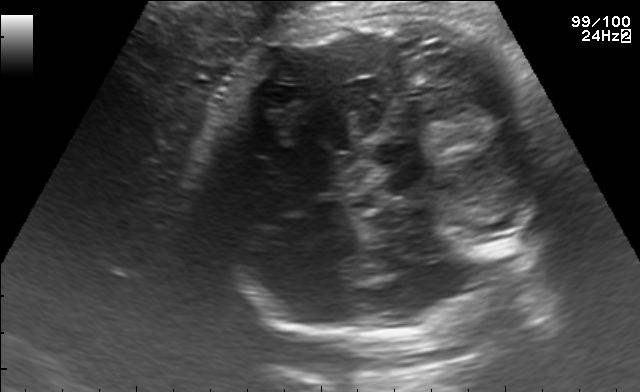
Fetal brain, trans-cerebellum plane. Locate the fetal head and, if visible, the cavum septum pellucidum (CSP) and lateral ventricle (LV). Give bounding boxes as [x1,y1,x2,y2].

Head: [202,3,559,340]